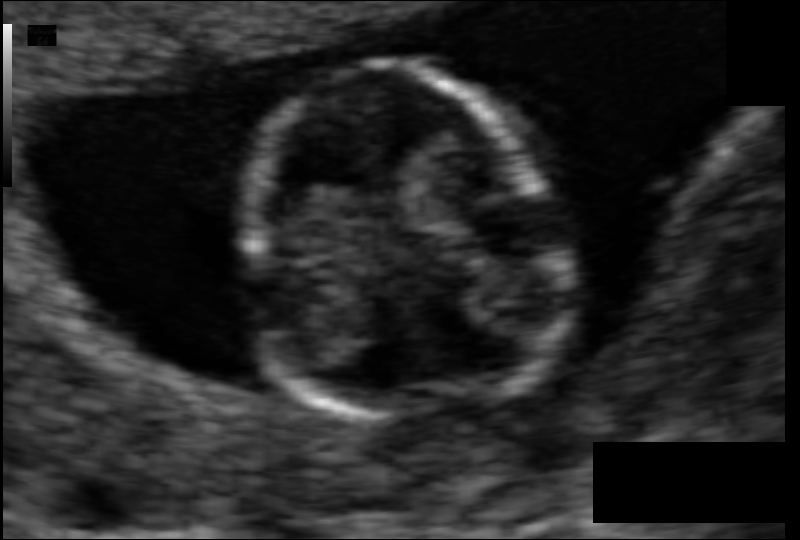
Estimate the fetal head circumference from this 2D ultrasound.

Head circumference: 72.0 mm (image width 49.5 mm).